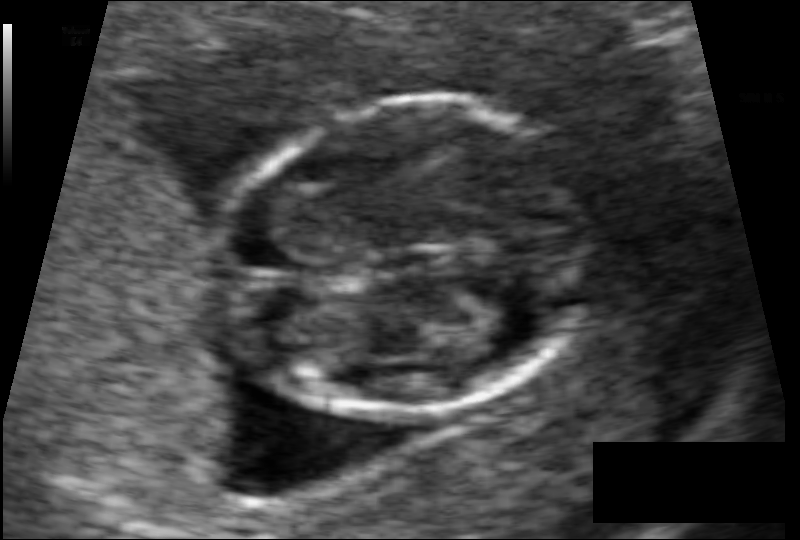
Fetal head ultrasound. Image width: 48.9 mm. Locate the fetal head.

Head: [213,104,596,418]